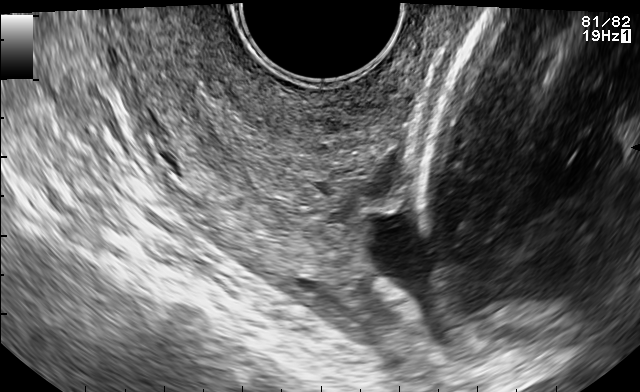
Identify the standard plane in this ultrasound image: fetal abdomen, fetal brain, fetal femur, fetal thorax, maternal cervix, or other. If it's fetal brain and one of the three standard brain planes (trans-thalamic, trans-cerebellum, trans-ventricular), name which.

Maternal cervix